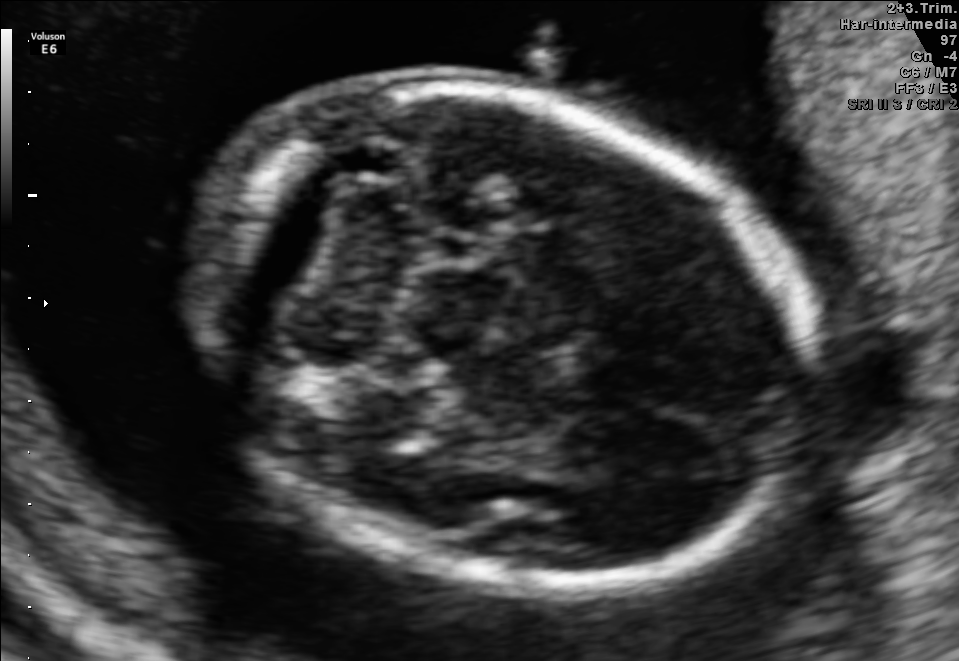
Fetal brain, trans-cerebellum plane. Locate the fetal head and, if visible, the cavum septum pellucidum (CSP) and lateral ventricle (LV). Give bounding boxes as [x1,y1,x2,y2].

Head: [195,82,804,597]